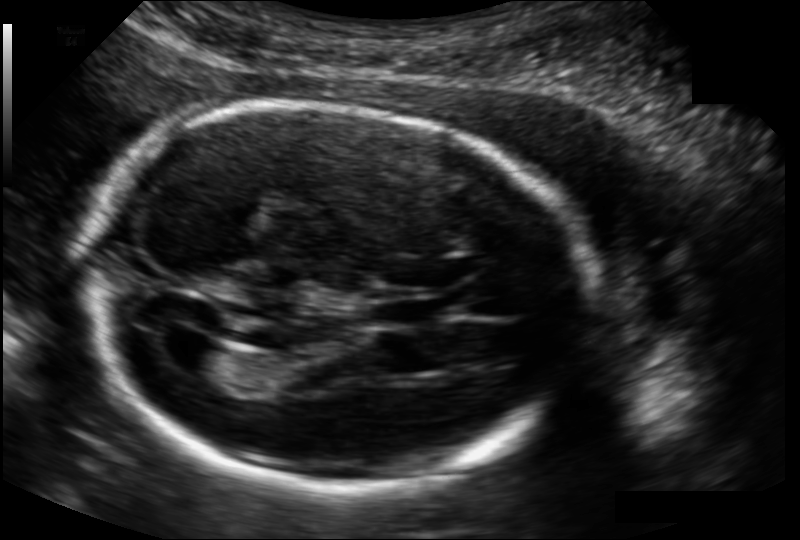
Fetal head ultrasound. Image width: 107.6 mm. Locate the cavum septum pellucidum.

CSP: [367,295,440,329]